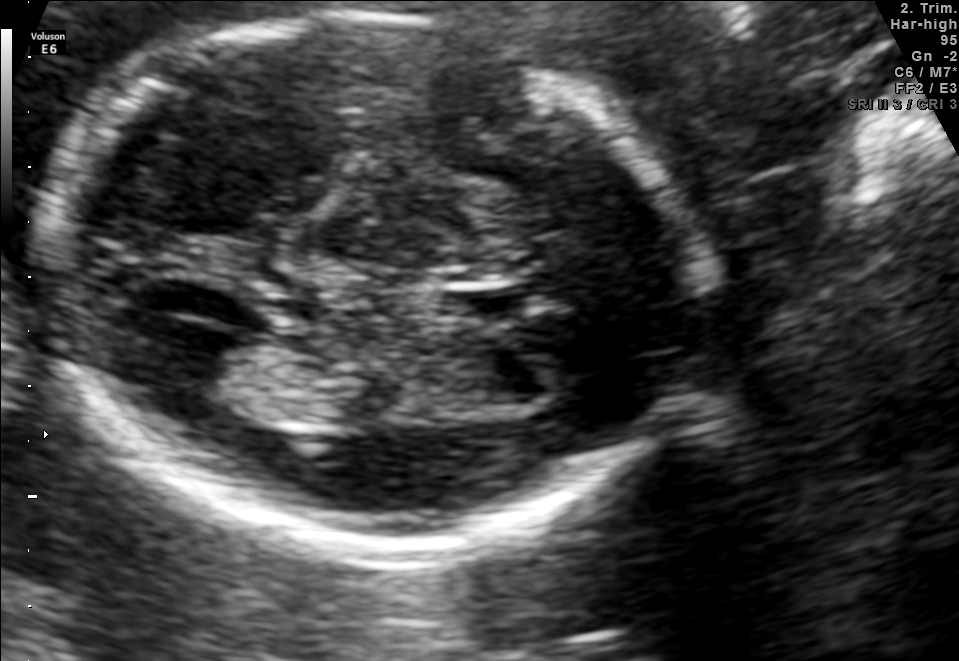
Fetal brain, trans-thalamic plane. Where is the cavum septum pellucidum?

CSP bounding box: [450,283,542,319]